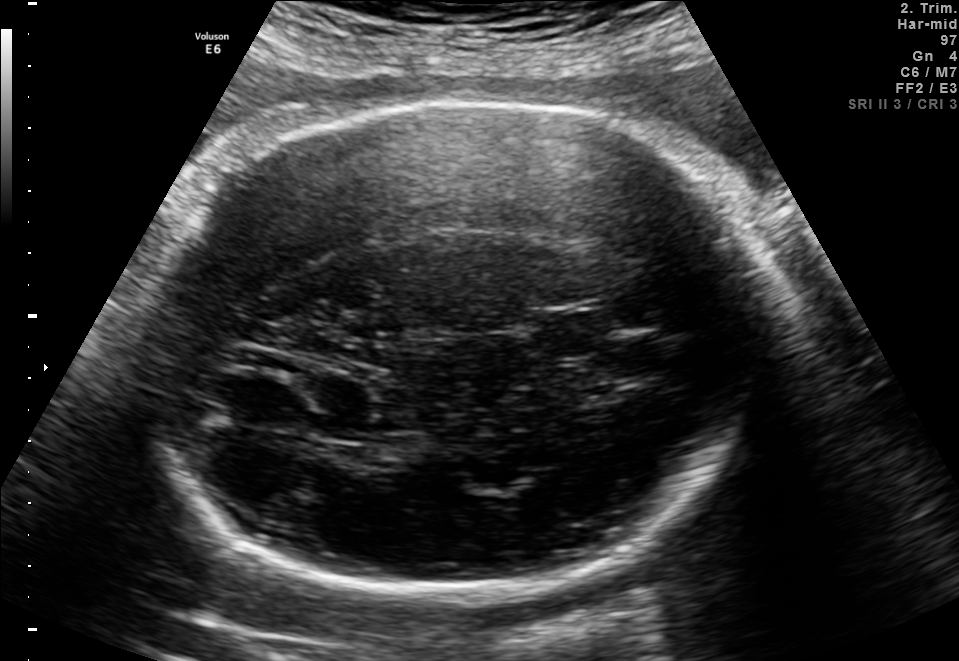
Fetal brain, trans-thalamic plane. Where is the fetal head?

Head bounding box: [136,99,769,606]